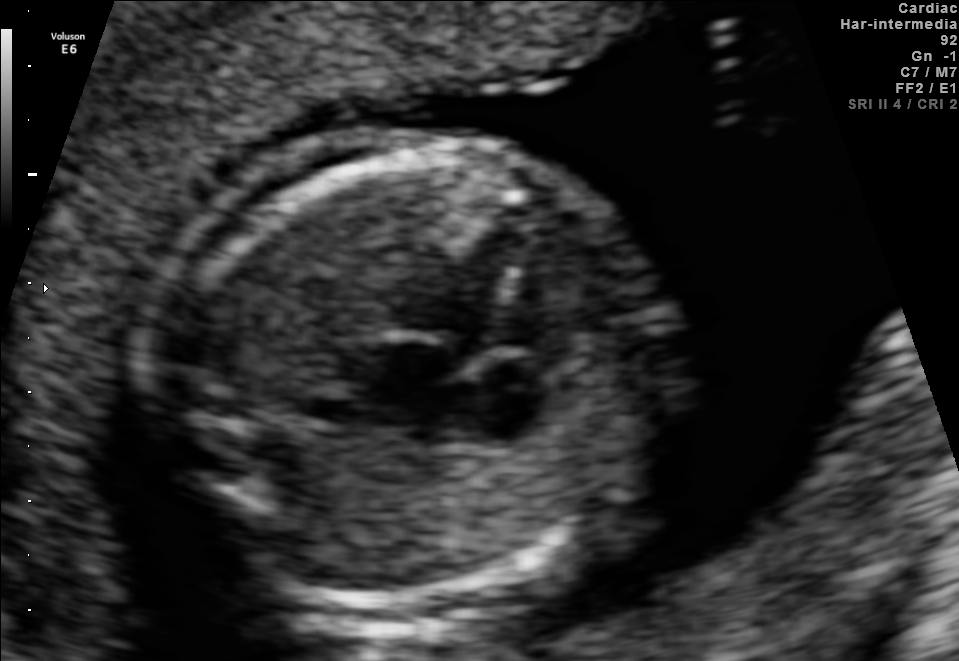
Which standard ultrasound plane is shown: fetal abdomen, fetal brain, fetal femur, fetal thorax, maternal cervix, or other? If it's fetal brain and one of the three standard brain planes (trans-thalamic, trans-cerebellum, trans-ventricular), name which.

Fetal thorax